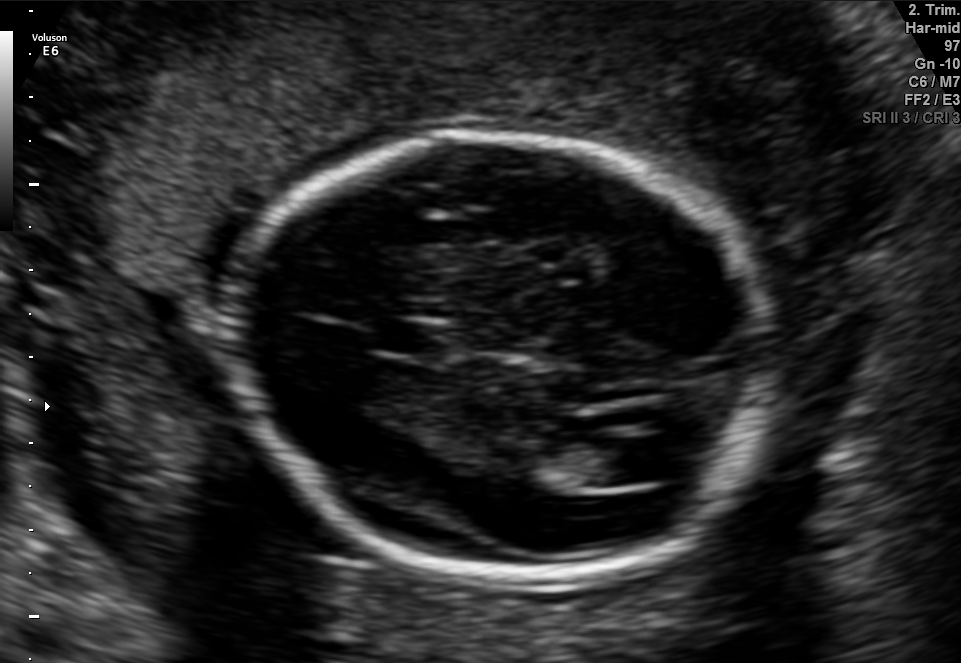
Fetal brain, trans-ventricular plane. Where is the cavum septum pellucidum?

CSP bounding box: [374,320,431,355]